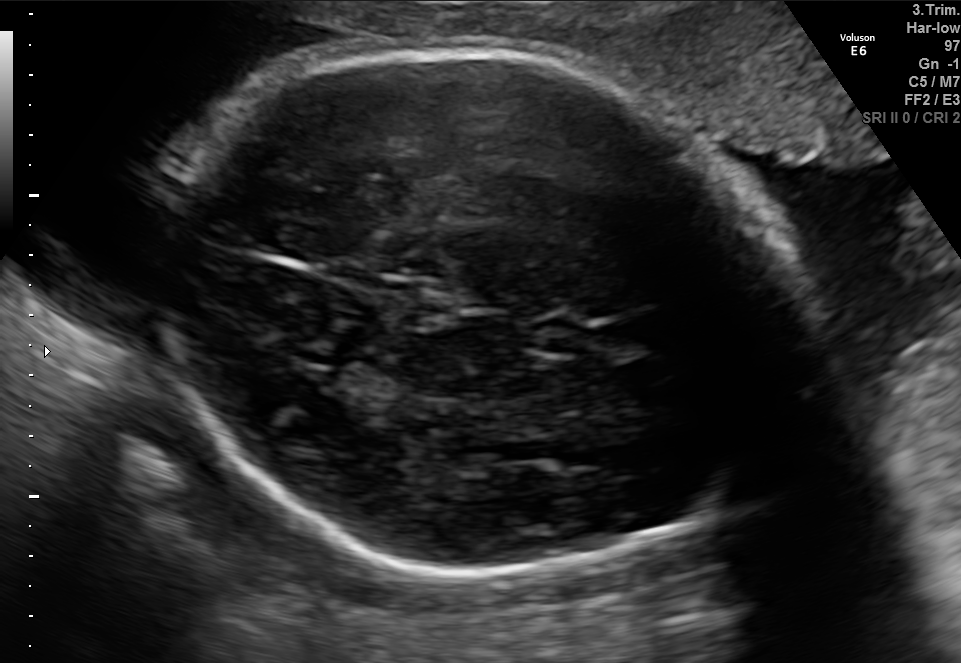
In this fetal brain, trans-thalamic plane, give the bounding box of the fetal head.

[153,49,804,578]